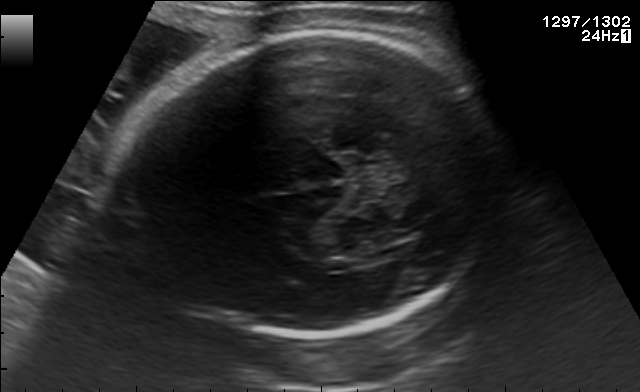
In this fetal brain, trans-thalamic plane, give bounding boxes for the head outline, cavum septum pellucidum (CSP), and lateral ventricle (LV), where visible.

Head: [113,31,501,340]